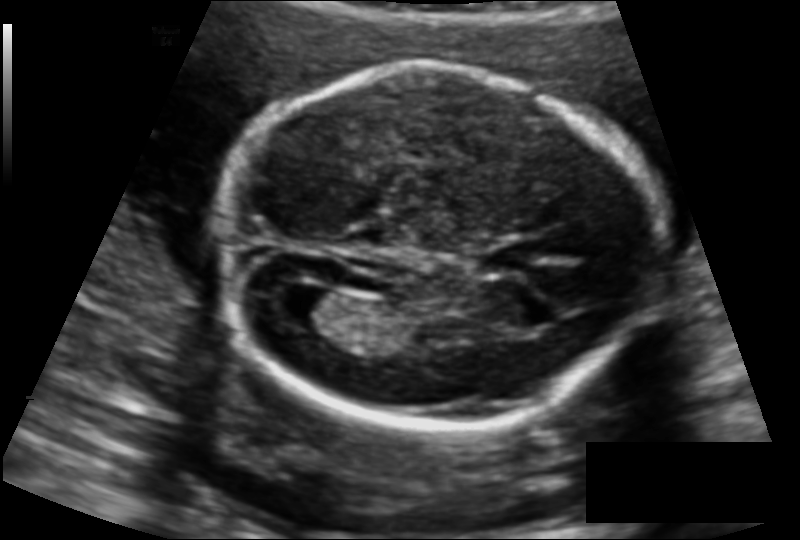
What is the fetal head circumference? Image width is 101.8 mm.

161.4 mm